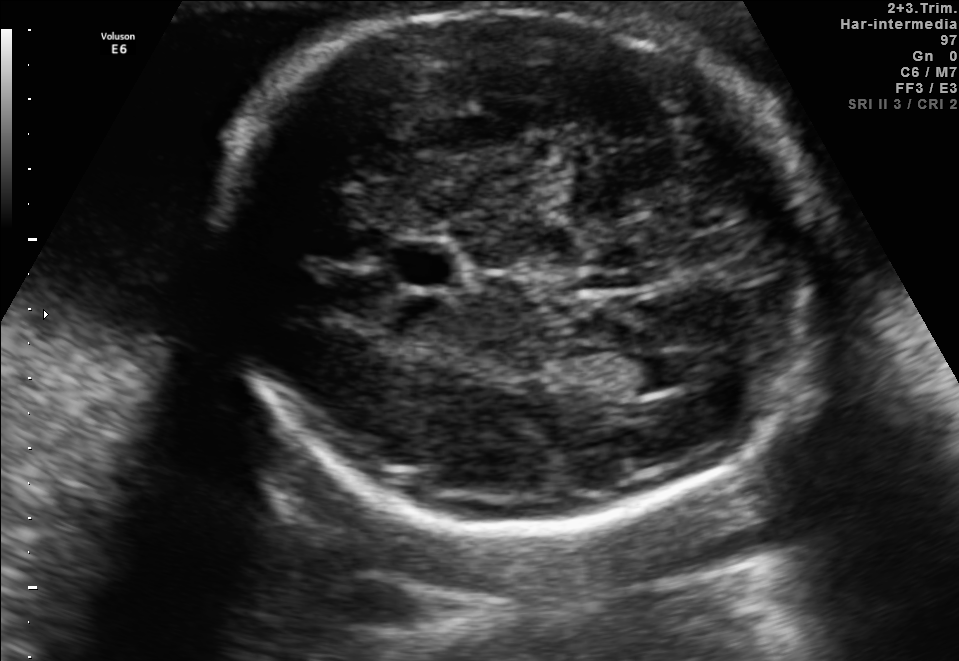
In this fetal brain, trans-ventricular plane, give the bounding box of the cavum septum pellucidum.

[381,242,467,288]